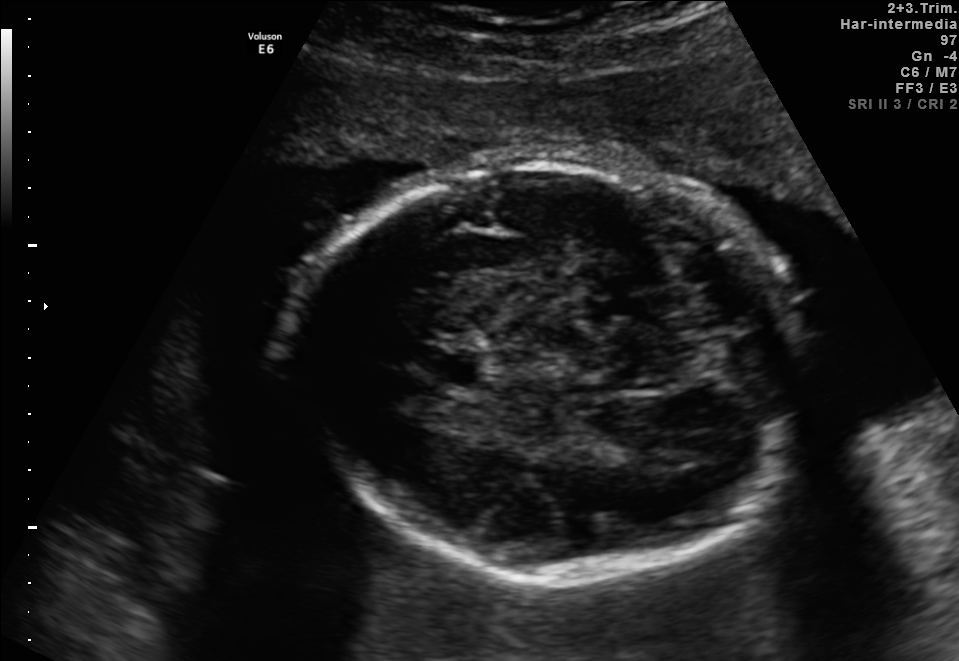
In this fetal brain, trans-thalamic plane, give bounding boxes for the head outline, cavum septum pellucidum (CSP), and lateral ventricle (LV), where visible.

Head: [302,159,805,580]
CSP: [412,340,485,390]